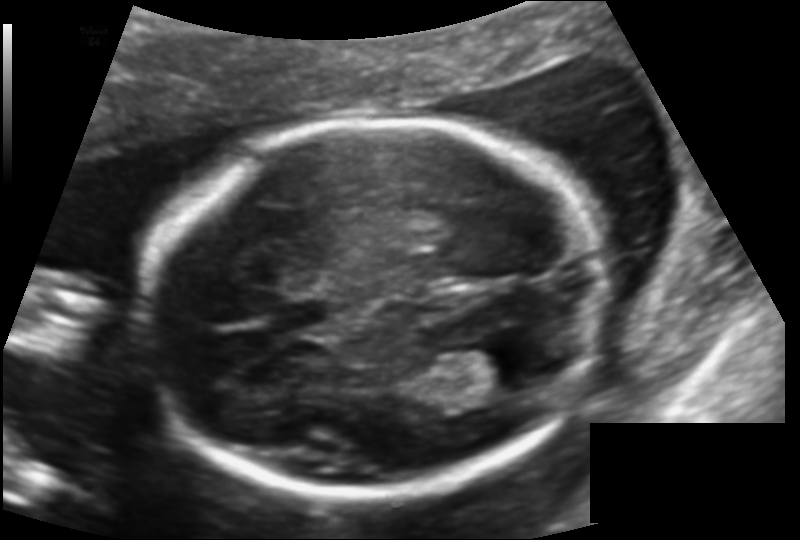
Fetal head ultrasound. Image width: 105.2 mm. Locate the lateral ventricle.

Lateral ventricle: [450,338,542,395]